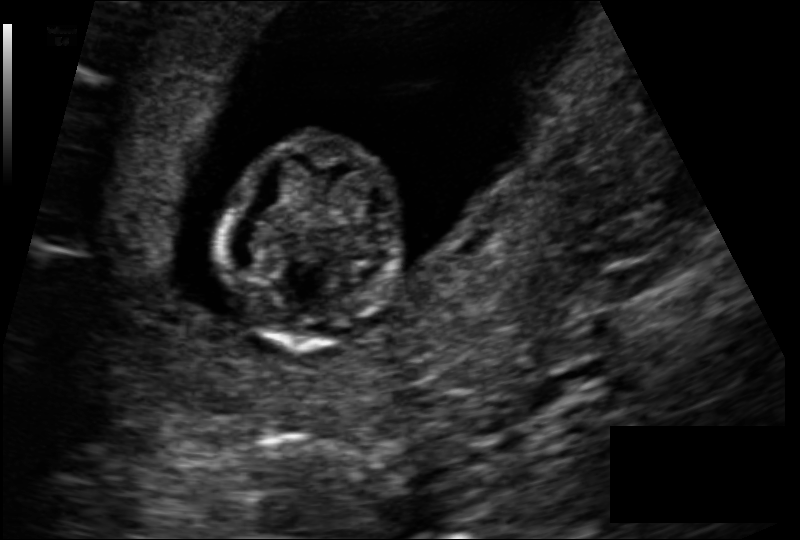
In this fetal head ultrasound, give the bounding box of the fetal head. Image width: 90.6 mm.

[219,137,405,350]